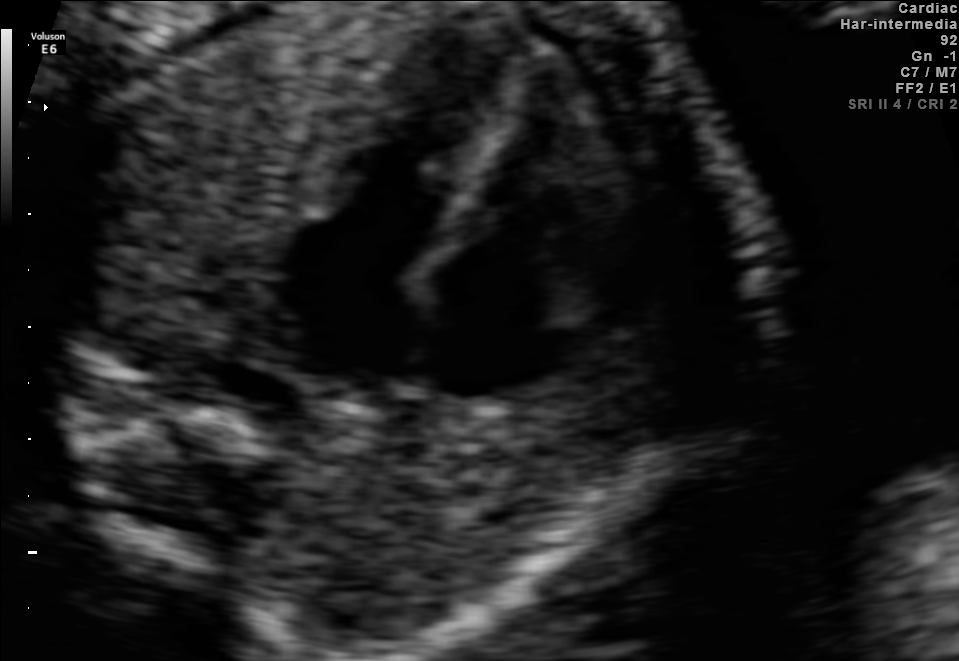
Classify this ultrasound image as one of these — fetal abdomen, fetal brain, fetal femur, fetal thorax, maternal cervix, or other. If it's fetal brain and one of the three standard brain planes (trans-thalamic, trans-cerebellum, trans-ventricular), name which.

Fetal thorax